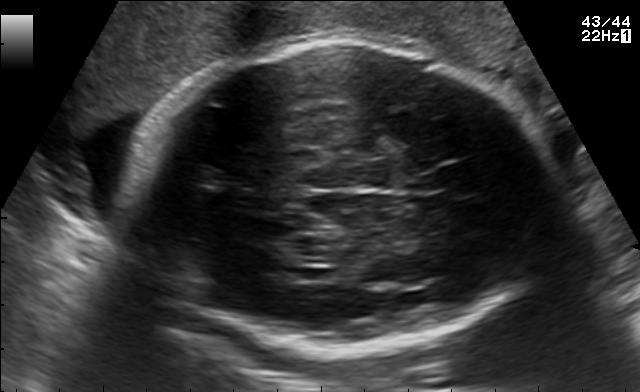
Fetal brain, trans-thalamic plane. Locate the fetal head.

Head: [131,43,552,357]